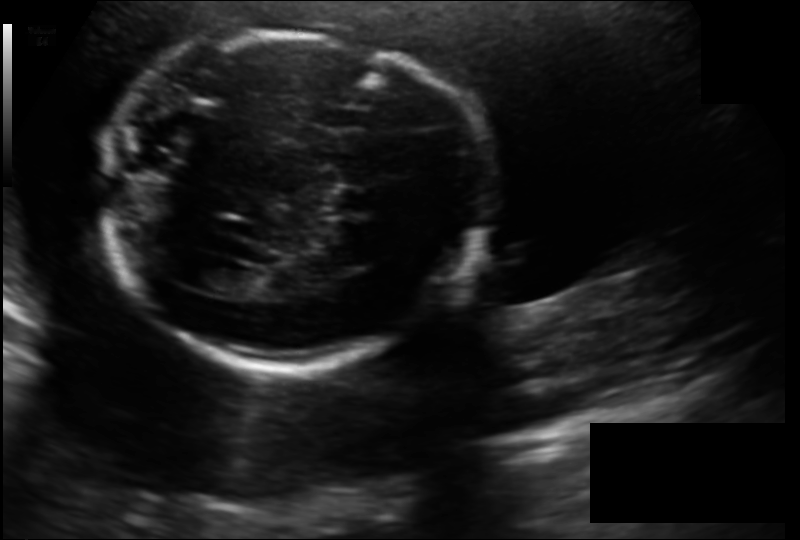
In this fetal head ultrasound, give the bounding box of the lateral ventricle. Image width: 126.7 mm.

[191,260,244,297]